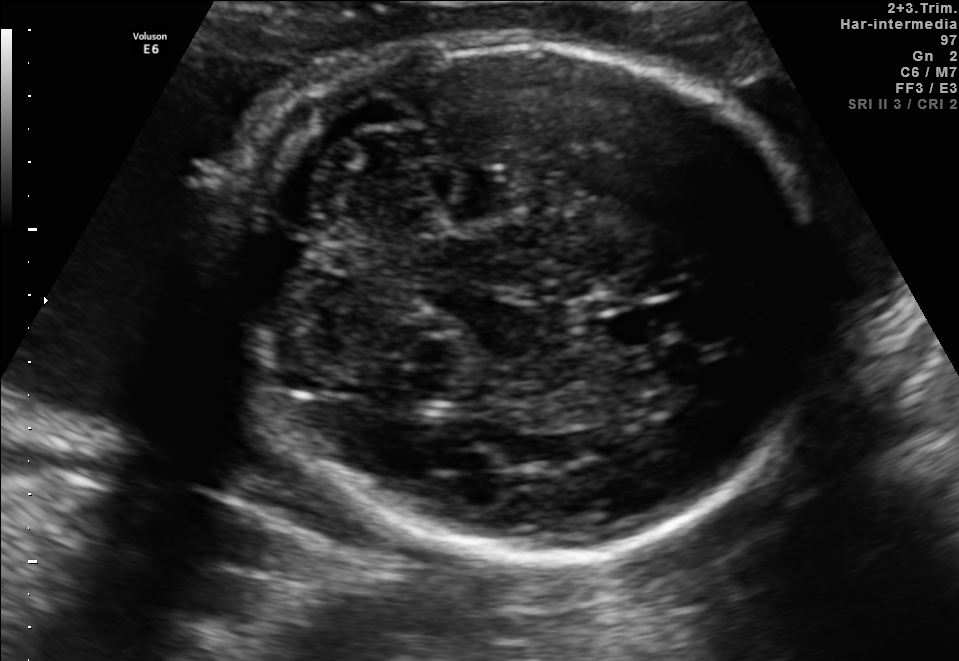
In this fetal brain, trans-cerebellum plane, give bounding boxes for the head outline, cavum septum pellucidum (CSP), and lateral ventricle (LV), where visible.

Head: [216,39,817,554]